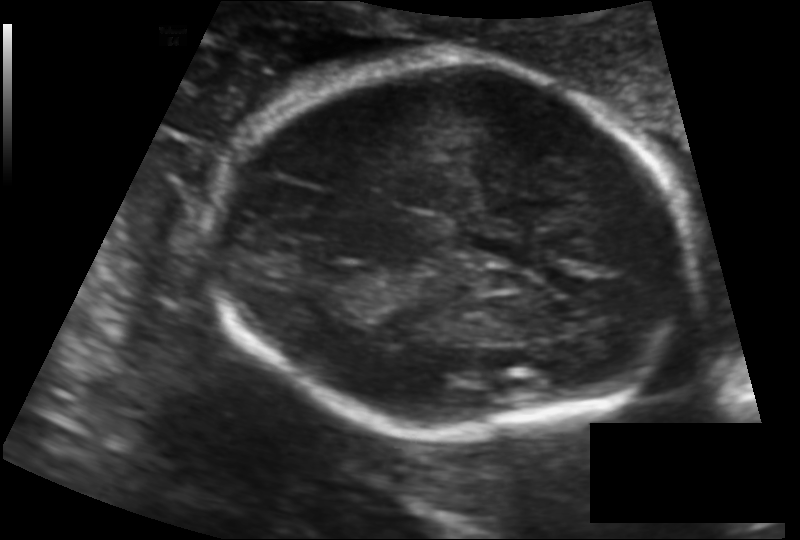
Fetal head ultrasound. Image width: 102.5 mm. Where is the fetal head?

Head bounding box: [212,59,688,437]